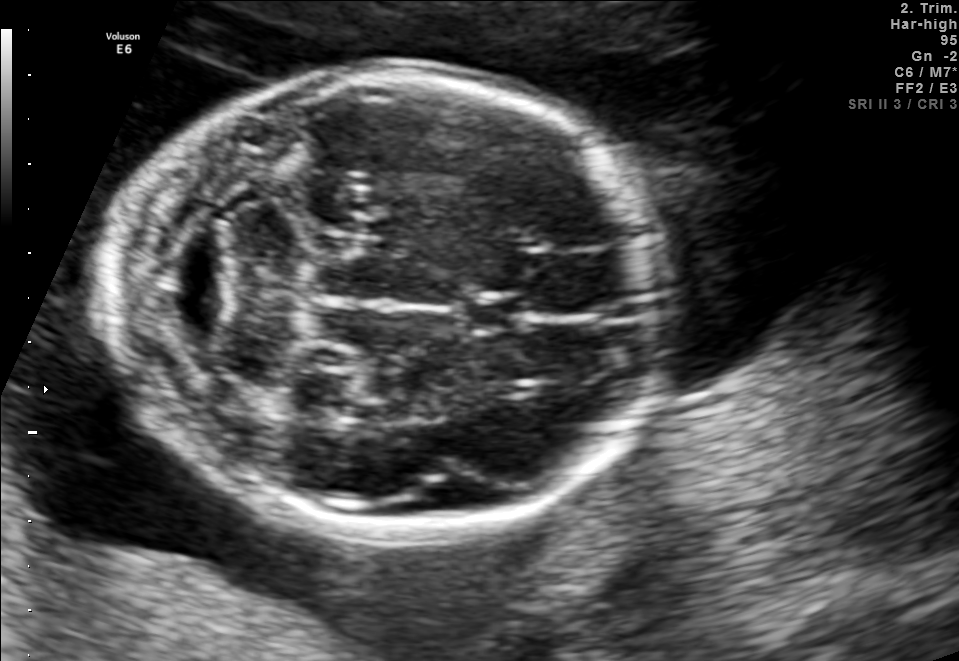
In this fetal brain, trans-cerebellum plane, give bounding boxes for the head outline, cavum septum pellucidum (CSP), and lateral ventricle (LV), where visible.

Head: [111,72,668,531]
CSP: [464,292,534,334]